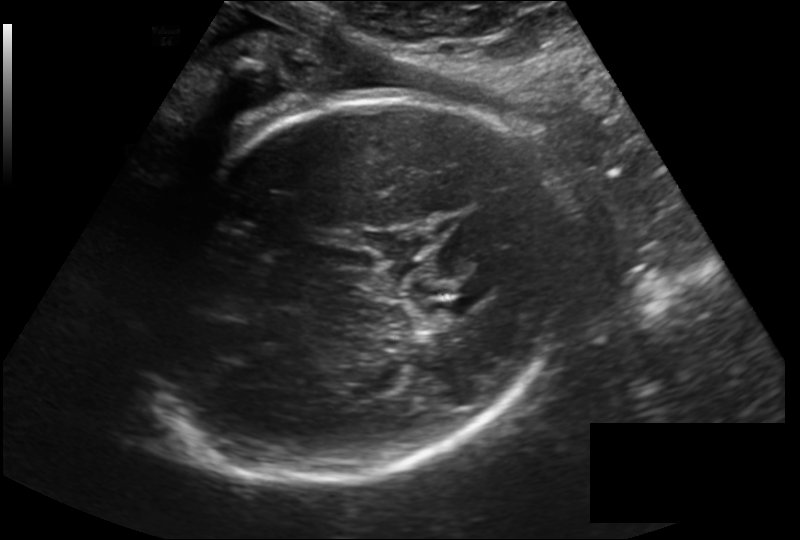
Fetal head ultrasound. Image width: 175.4 mm. Where is the fetal head?

Head bounding box: [124,96,574,484]